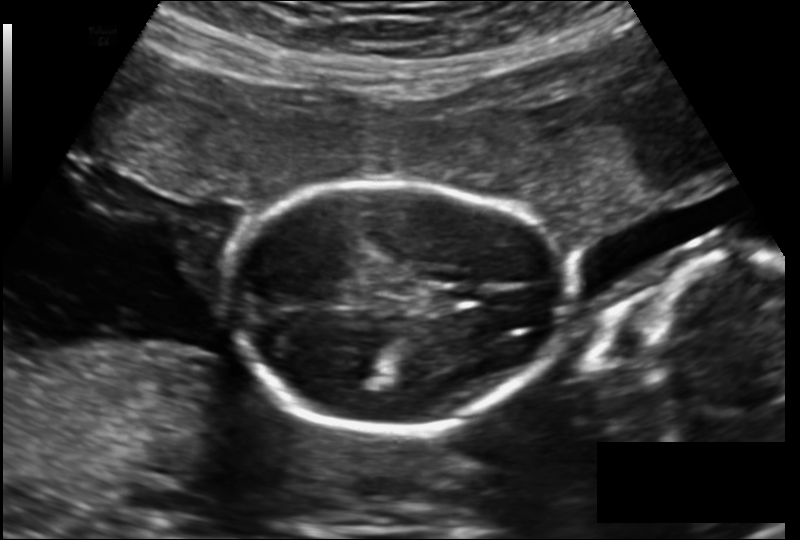
Estimate the fetal head circumference from this 2D ultrasound.

Head circumference: 152.4 mm (image width 125.7 mm).